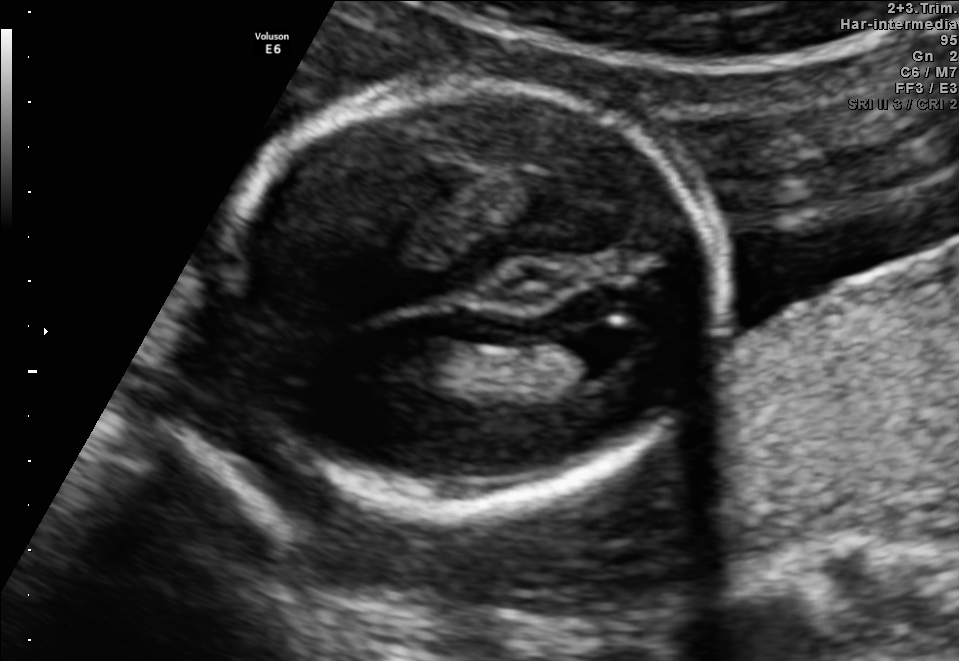
Fetal brain, trans-ventricular plane. Locate the fetal head and, if visible, the cavum septum pellucidum (CSP) and lateral ventricle (LV). Give bounding boxes as [x1,y1,x2,y2].

Head: [208,72,735,521]